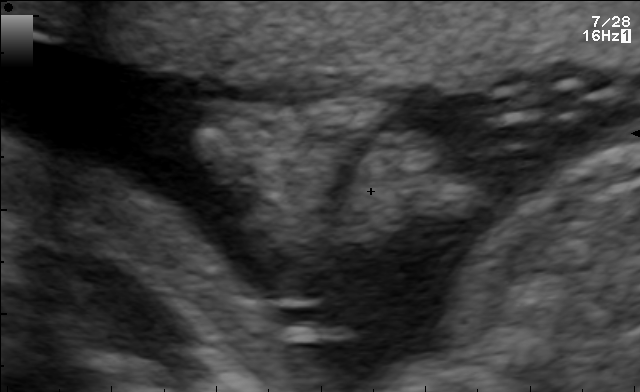
Which standard ultrasound plane is shown: fetal abdomen, fetal brain, fetal femur, fetal thorax, maternal cervix, or other? If it's fetal brain and one of the three standard brain planes (trans-thalamic, trans-cerebellum, trans-ventricular), name which.

Other